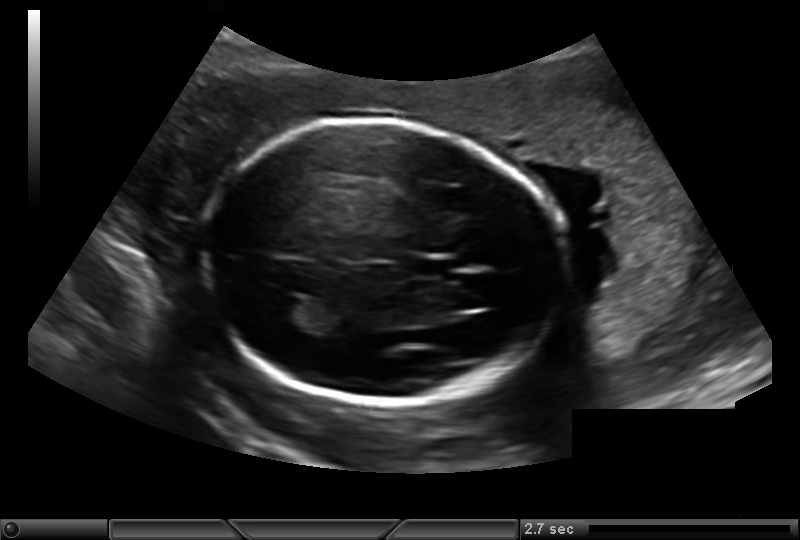
Estimate the fetal head circumference from this 2D ultrasound. Image width: 154.2 mm.

Head circumference: 202.7 mm.